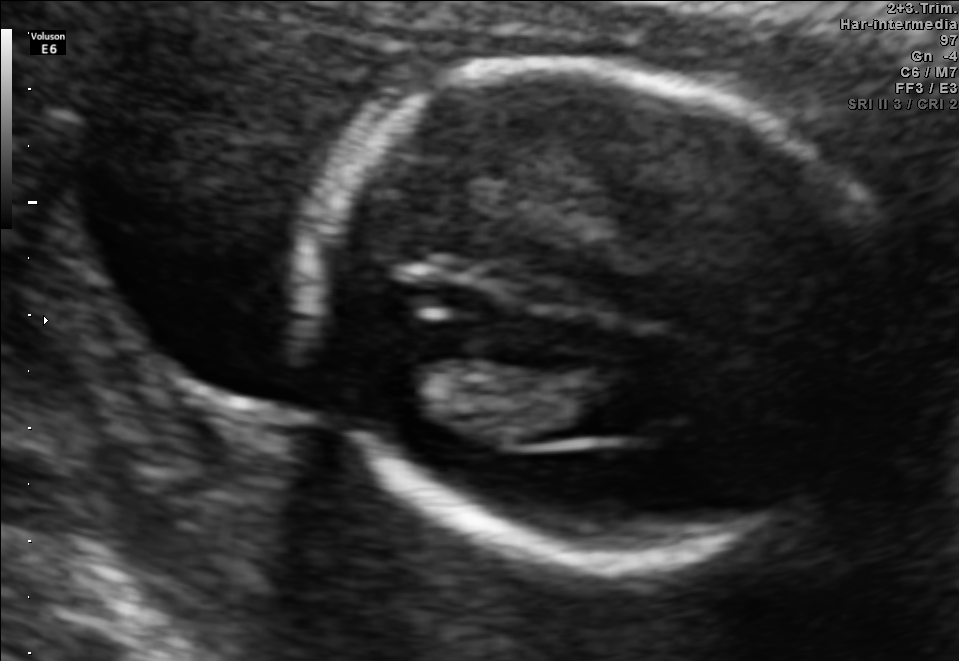
This is a 2D ultrasound frame. Does it show fetal abdomen, fetal brain, fetal femur, fetal thorax, maternal cervix, or other? If it's fetal brain and one of the three standard brain planes (trans-thalamic, trans-cerebellum, trans-ventricular), name which.

Fetal brain